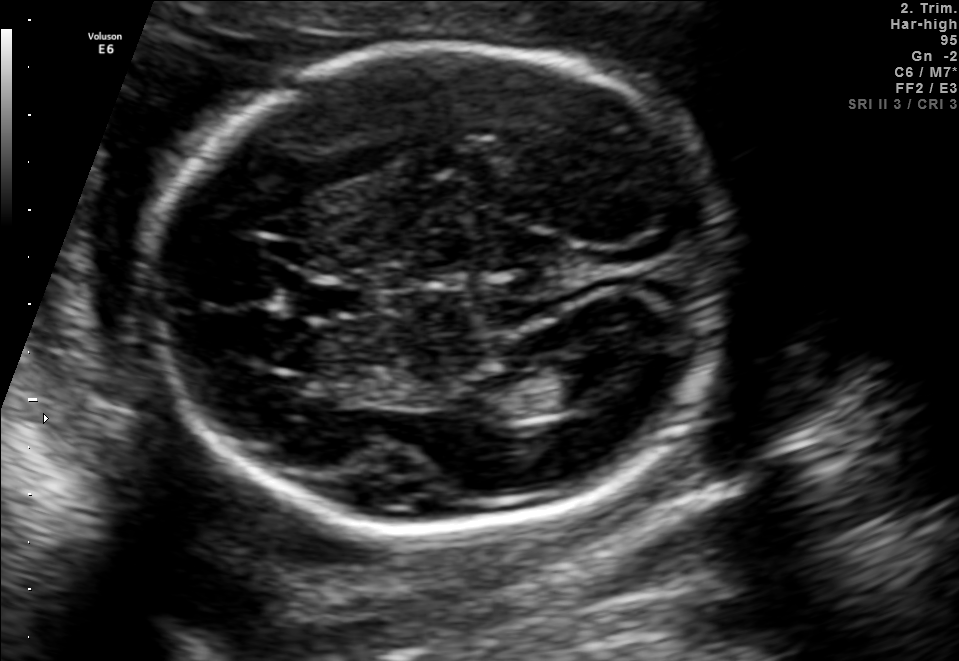
Fetal brain, trans-ventricular plane. Give [x1,y1,x2,y2] bounding boxes for each visible structure among: fetal head, CSP, LV.

Head: [135,37,742,540]
CSP: [282,277,380,322]
Lateral ventricle: [536,343,641,416]